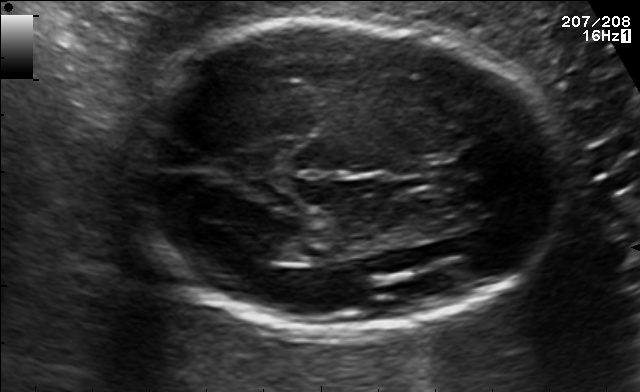
In this fetal brain, trans-thalamic plane, give the bounding box of the fetal head.

[125,22,566,330]